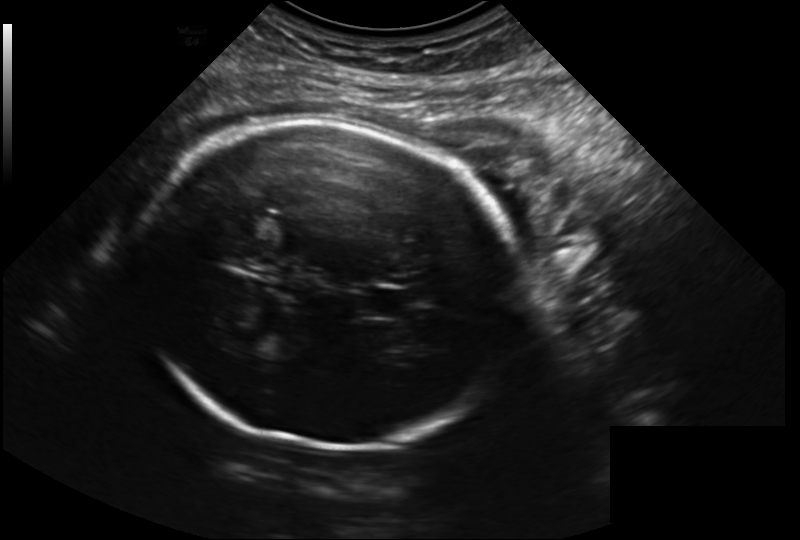
Fetal head ultrasound. Image width: 178.0 mm. Locate the fetal head.

Head: [138,123,526,448]